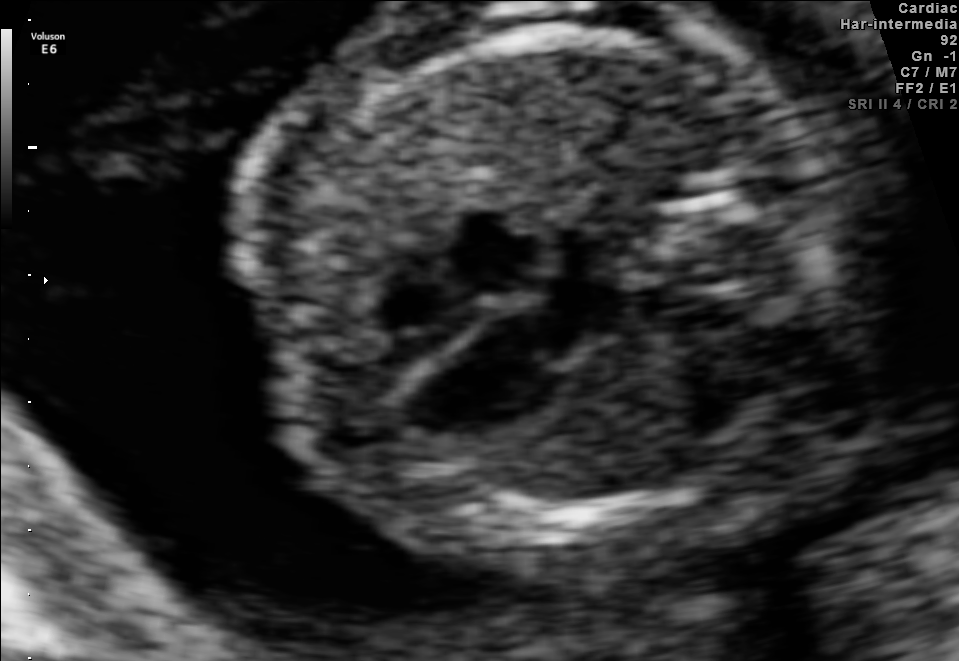
Identify the standard plane in this ultrasound image: fetal abdomen, fetal brain, fetal femur, fetal thorax, maternal cervix, or other. If it's fetal brain and one of the three standard brain planes (trans-thalamic, trans-cerebellum, trans-ventricular), name which.

Fetal thorax